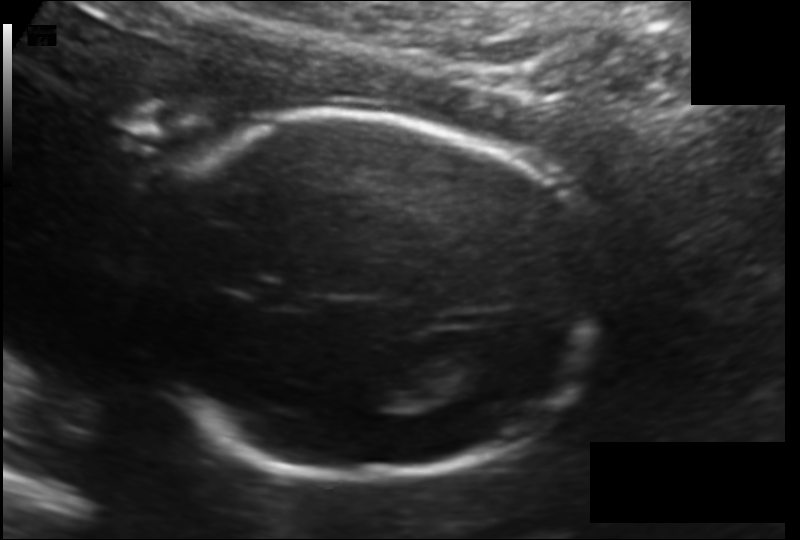
From this fetal ultrasound, estimate the head circumference (image width 107.8 mm).

Head circumference: 181.5 mm.